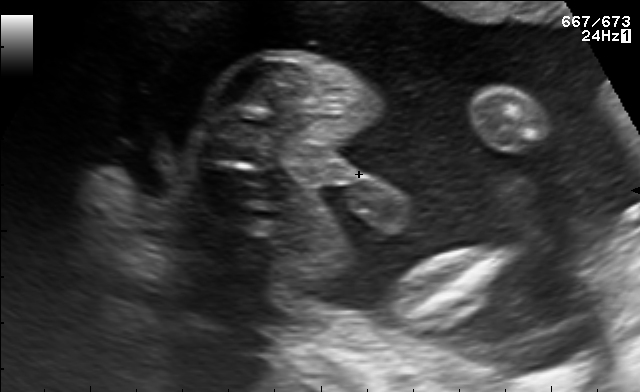
Classify this ultrasound image as one of these — fetal abdomen, fetal brain, fetal femur, fetal thorax, maternal cervix, or other. If it's fetal brain and one of the three standard brain planes (trans-thalamic, trans-cerebellum, trans-ventricular), name which.

Other